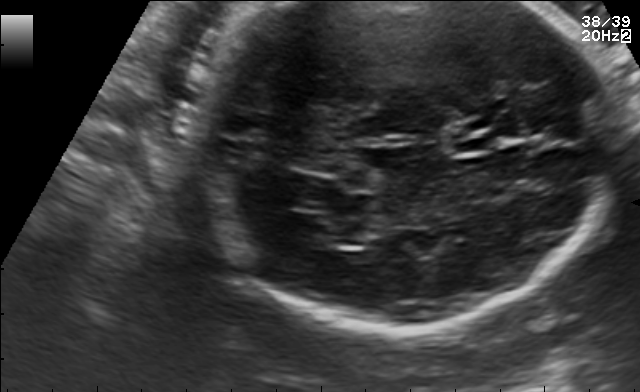
In this fetal brain, trans-cerebellum plane, give the bounding box of the cavum septum pellucidum.

[448,129,494,159]